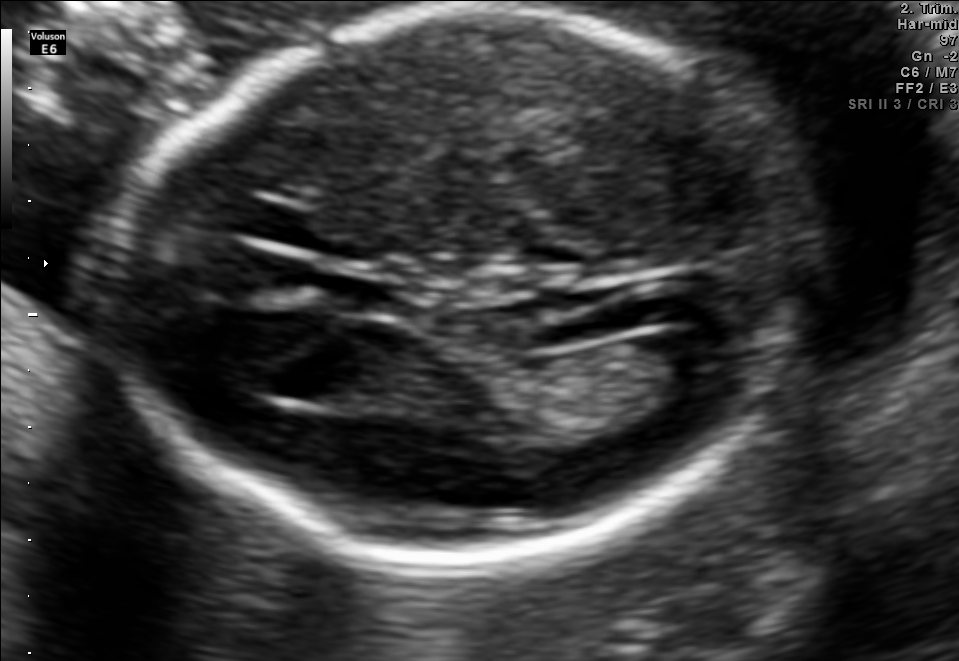
Fetal brain, trans-ventricular plane. Give [x1,y1,x2,y2] bounding boxes for each visible structure among: fetal head, CSP, LV.

Head: [101,4,828,565]
CSP: [332,276,404,319]
Lateral ventricle: [634,312,753,405]